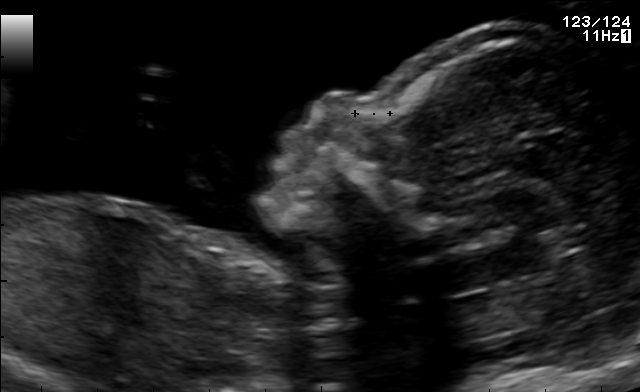
Classify this ultrasound image as one of these — fetal abdomen, fetal brain, fetal femur, fetal thorax, maternal cervix, or other. If it's fetal brain and one of the three standard brain planes (trans-thalamic, trans-cerebellum, trans-ventricular), name which.

Other